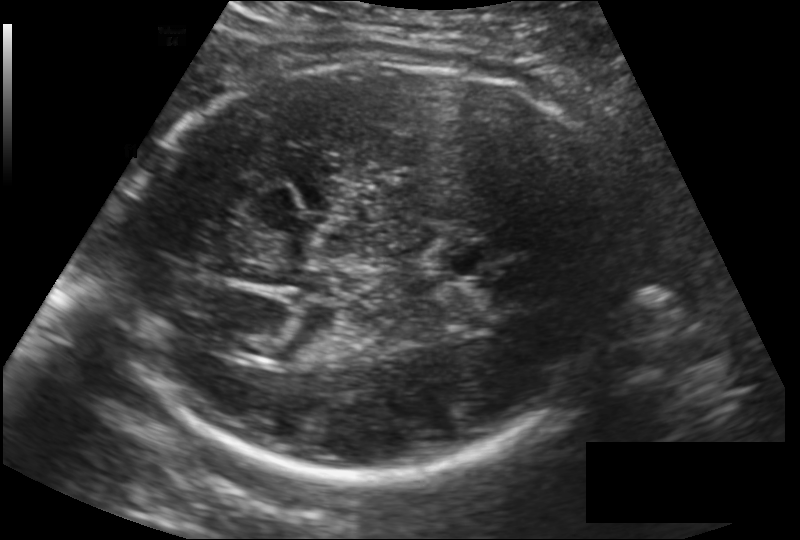
Estimate the fetal head circumference from this 2D ultrasound. Image width: 148.6 mm.

Head circumference: 278.3 mm.